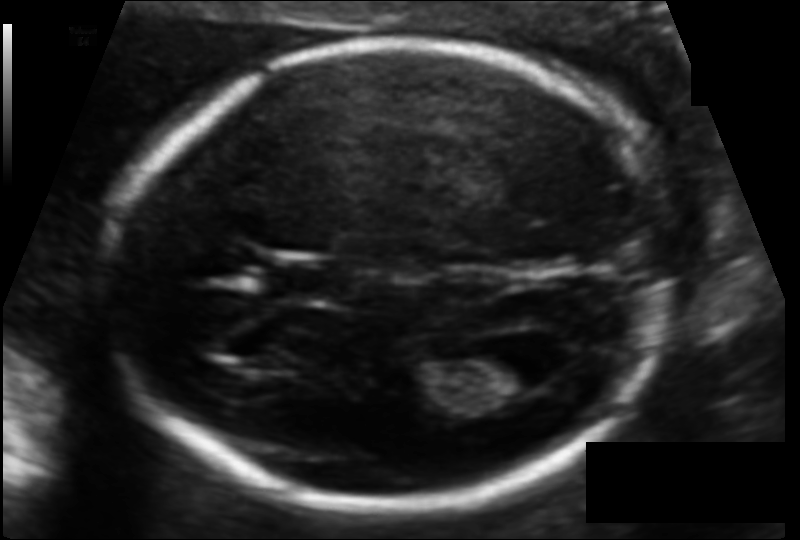
From this fetal ultrasound, estimate the head circumference (image width 82.6 mm).

Head circumference: 172.9 mm.